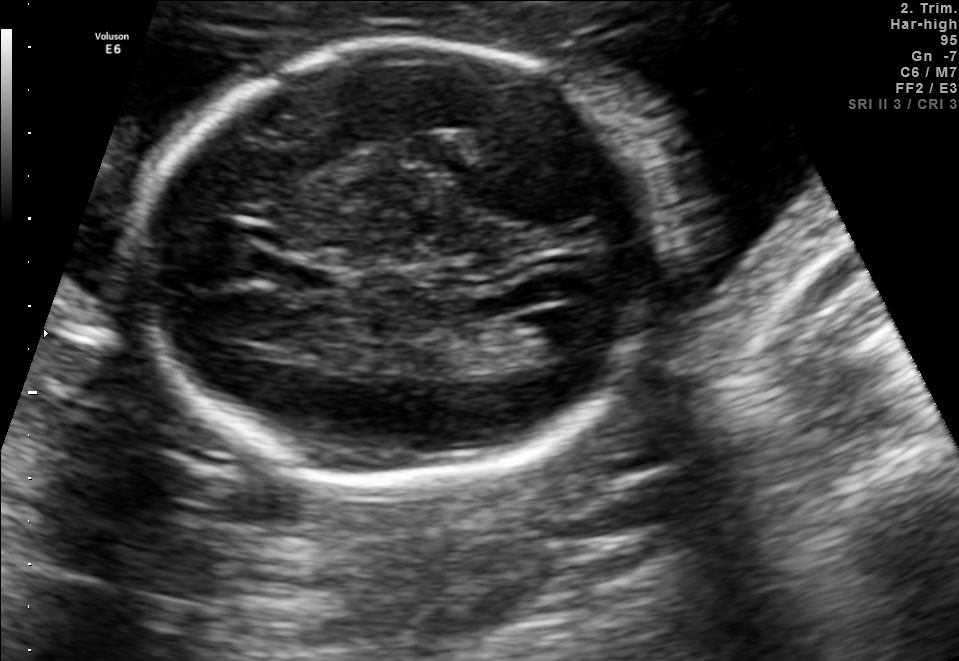
In this fetal brain, trans-ventricular plane, give the bounding box of the lateral ventricle.

[519,298,614,362]